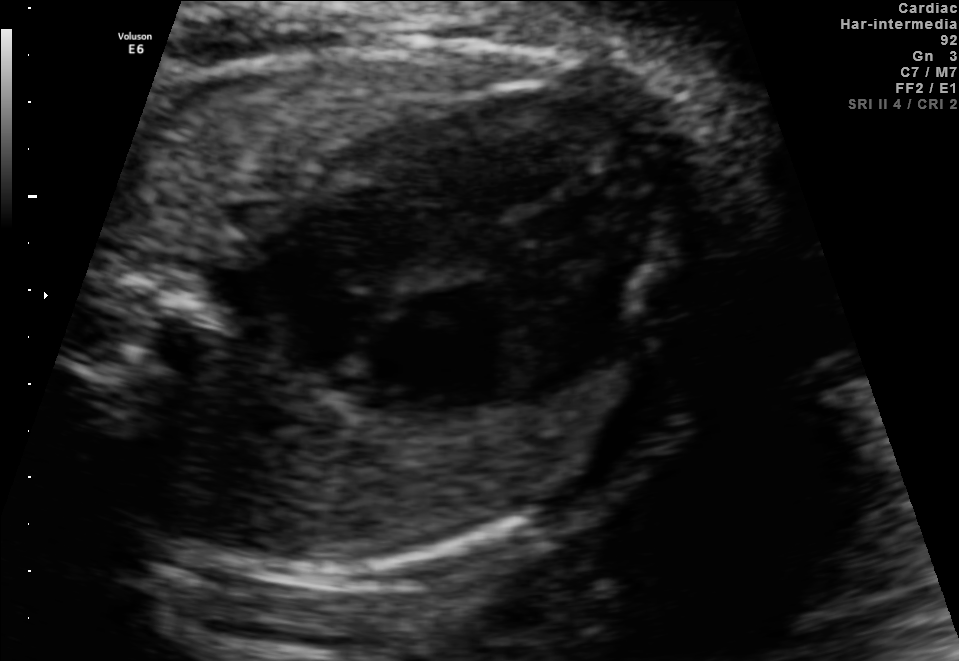
This is a 2D ultrasound frame. Does it show fetal abdomen, fetal brain, fetal femur, fetal thorax, maternal cervix, or other? If it's fetal brain and one of the three standard brain planes (trans-thalamic, trans-cerebellum, trans-ventricular), name which.

Fetal thorax